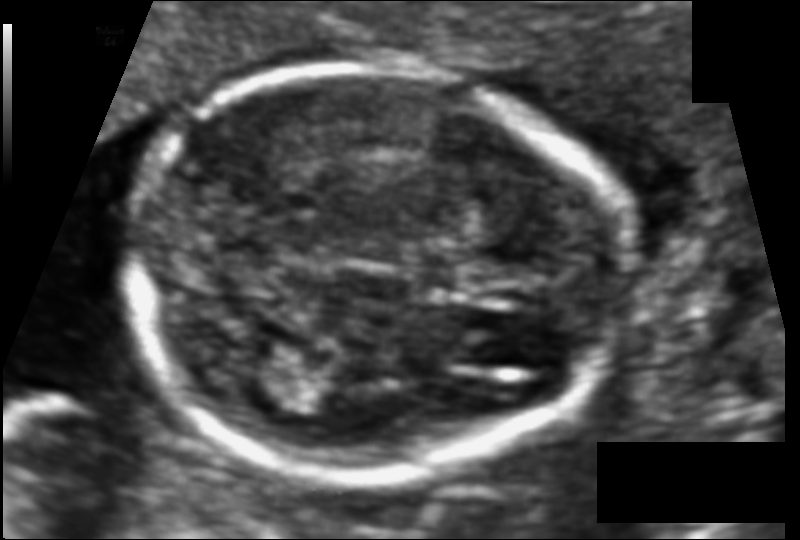
Estimate the fetal head circumference from this 2D ultrasound.

Head circumference: 122.0 mm (image width 65.0 mm).